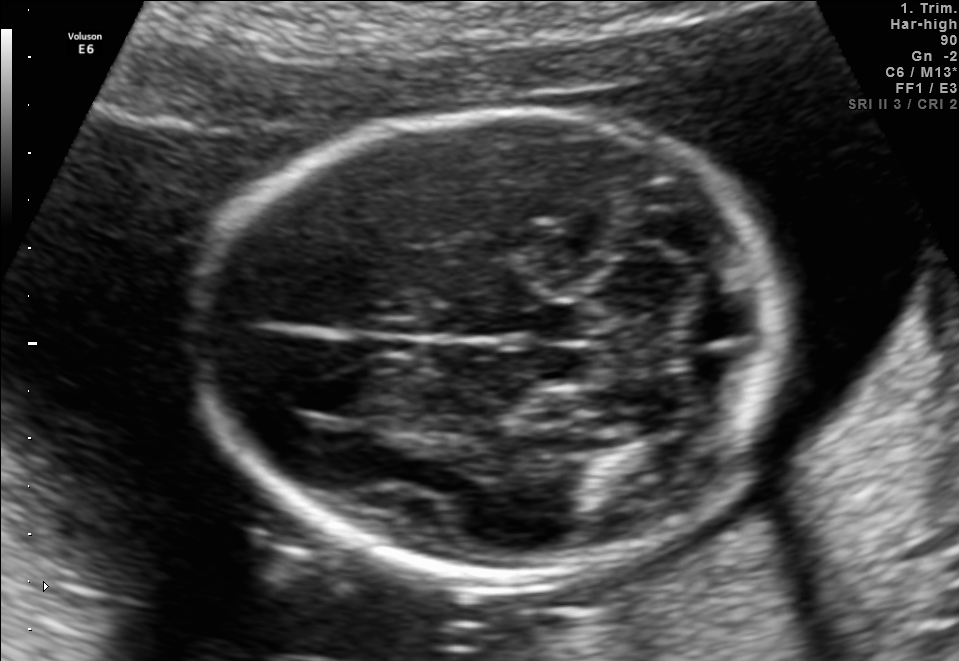
In this fetal brain, trans-cerebellum plane, give the bounding box of the fetal head.

[205,109,788,572]